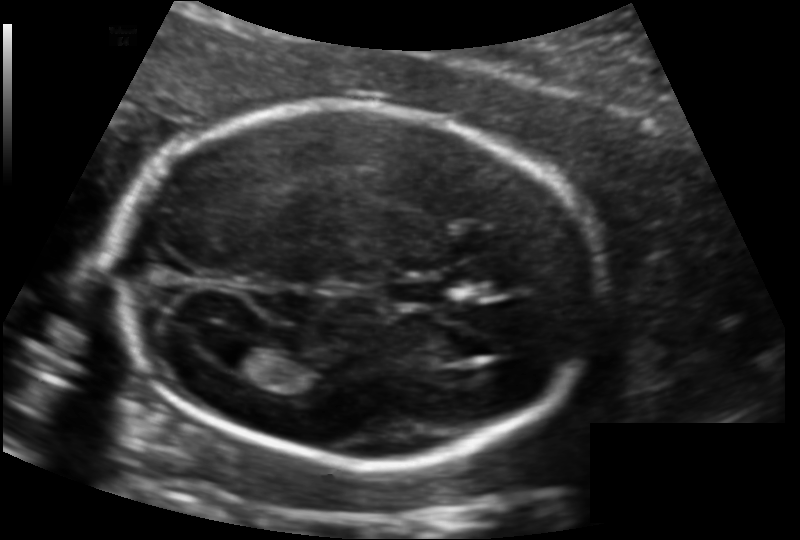
Fetal head ultrasound. Image width: 107.1 mm. Give [x1,y1,x2,y2] bounding boxes for each visible structure among: fetal head, CSP, LV.

Head: [115,104,595,466]
CSP: [392,278,448,306]
Lateral ventricle: [214,338,280,382]